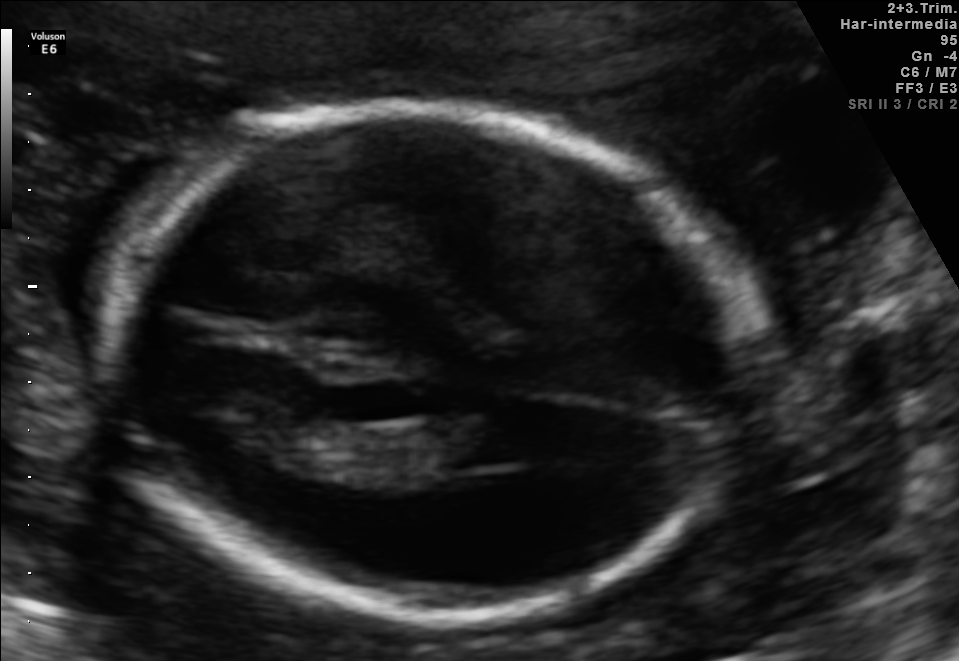
Classify this ultrasound image as one of these — fetal abdomen, fetal brain, fetal femur, fetal thorax, maternal cervix, or other. If it's fetal brain and one of the three standard brain planes (trans-thalamic, trans-cerebellum, trans-ventricular), name which.

Fetal brain (trans-thalamic plane)